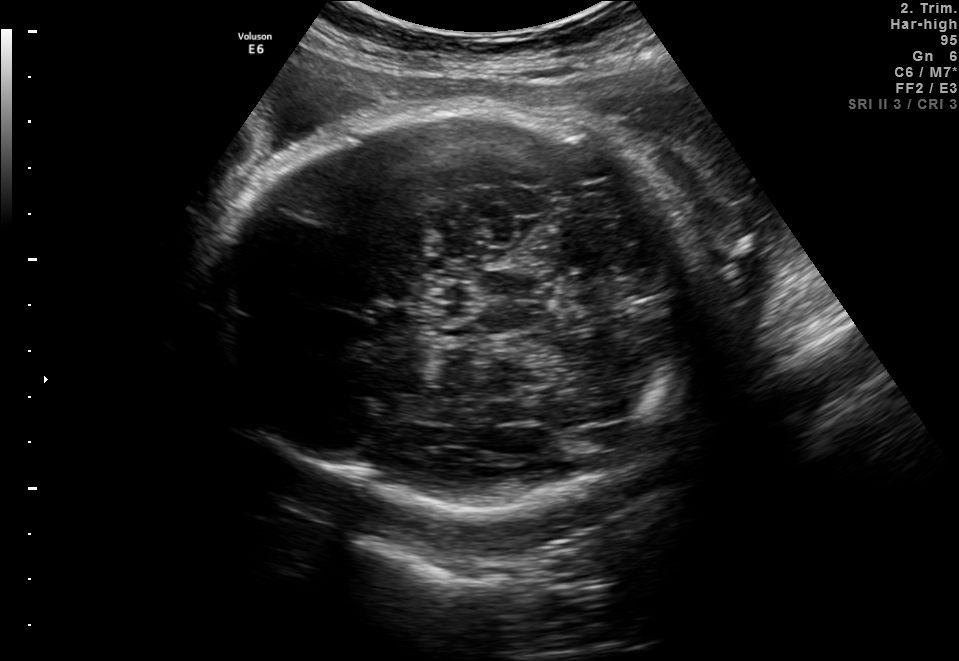
In this fetal brain, trans-thalamic plane, give bounding boxes for the head outline, cavum septum pellucidum (CSP), and lateral ventricle (LV), where visible.

Head: [207,102,694,515]